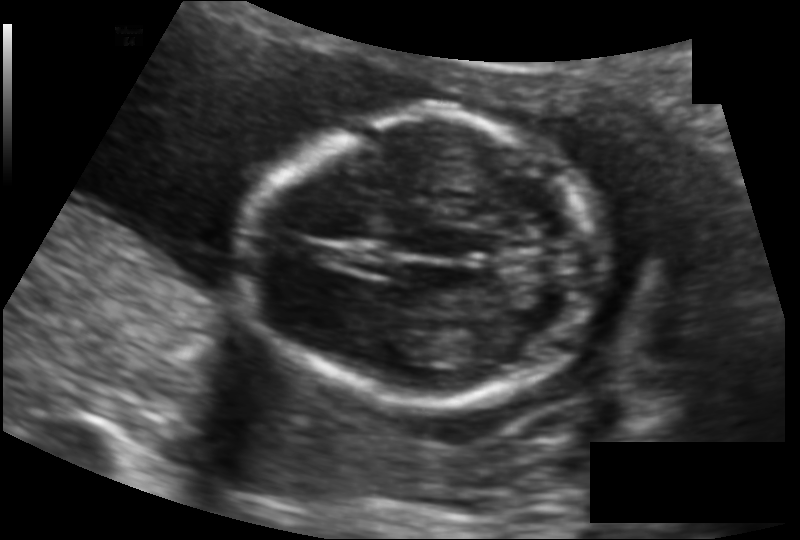
Fetal head ultrasound. Image width: 97.8 mm. Locate the fetal head.

Head: [243,114,601,401]